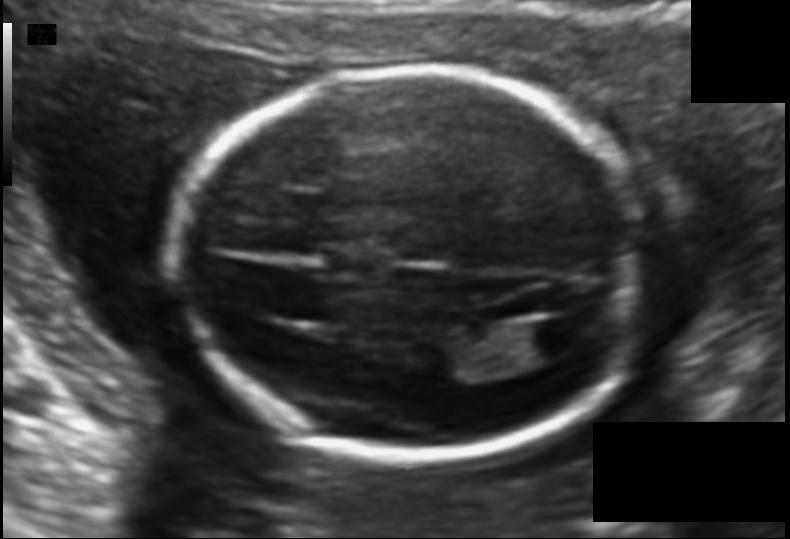
In this fetal head ultrasound, give bounding boxes for the head outline, cavum septum pellucidum (CSP), and lateral ventricle (LV), where visible. Image width: 95.9 mm.

Head: [178,68,653,459]
Lateral ventricle: [508,308,595,369]